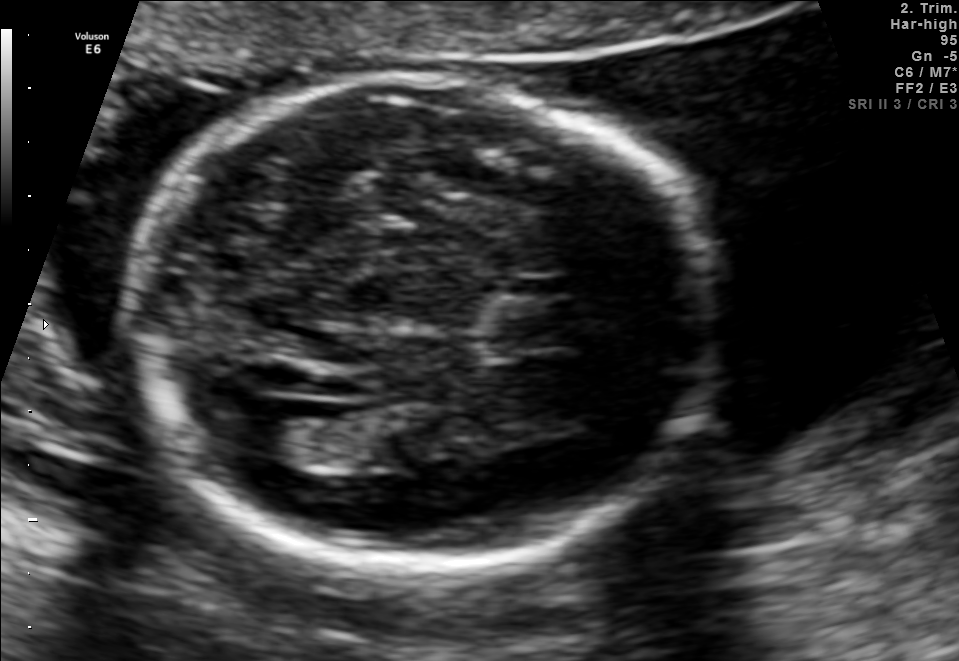
Fetal brain, trans-ventricular plane. Locate the cavum septum pellucidum.

CSP: [470,297,583,352]